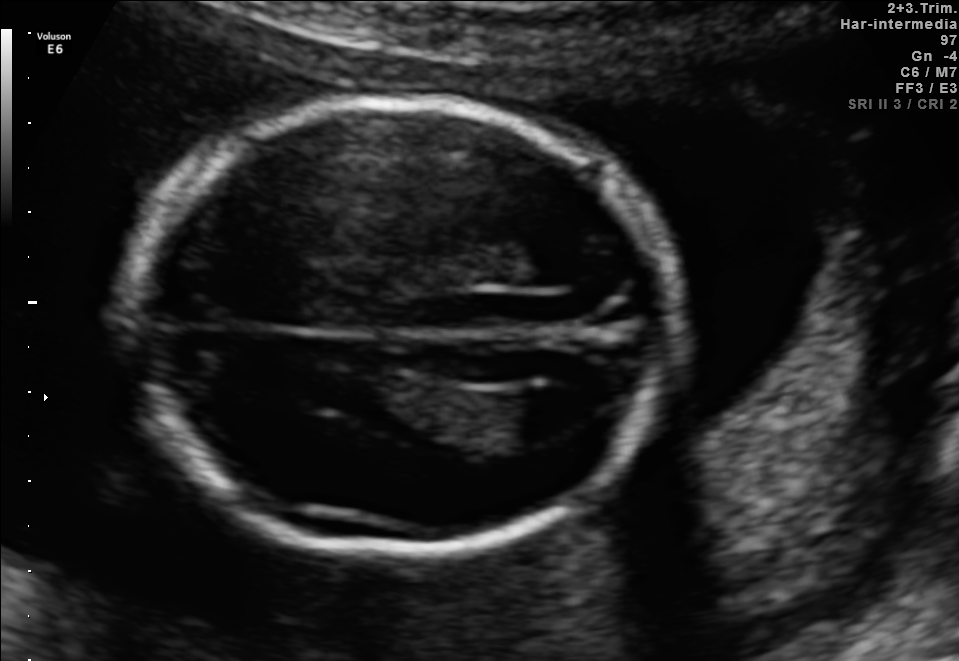
Fetal brain, trans-ventricular plane. Where is the lateral ventricle?

Lateral ventricle bounding box: [503,376,600,449]